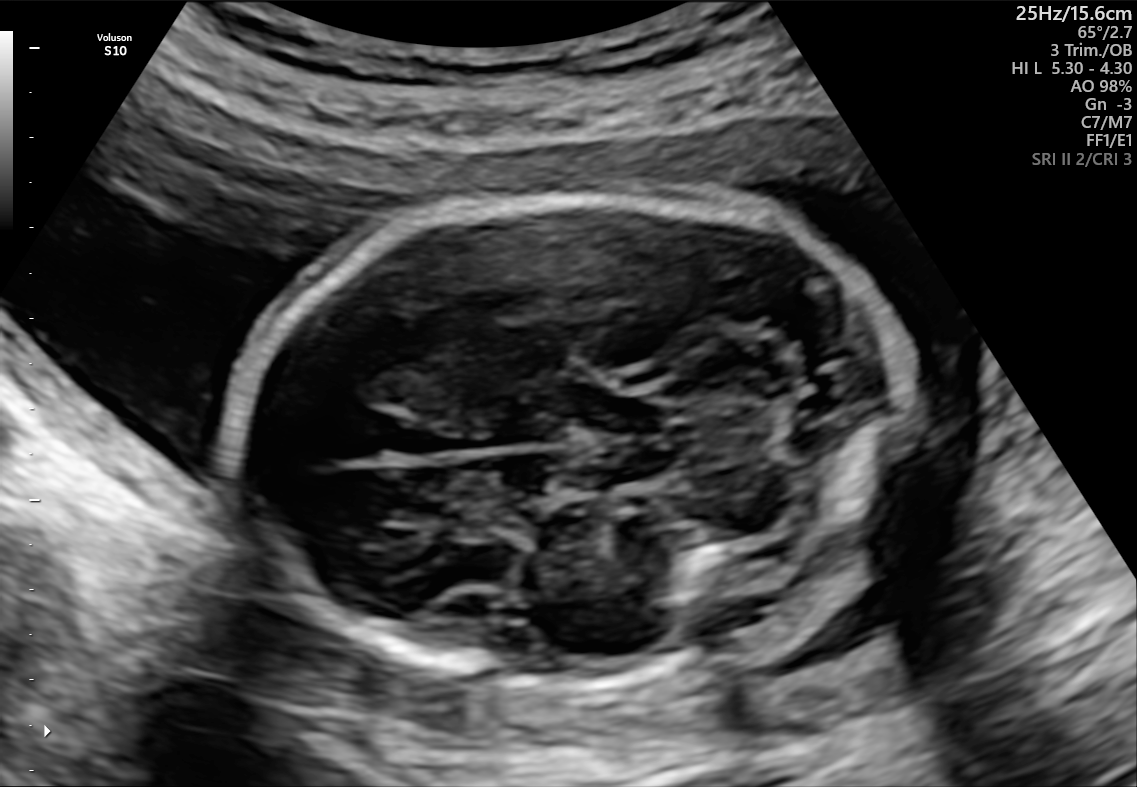
Fetal brain, trans-cerebellum plane. Give [x1,y1,x2,y2] bounding boxes for each visible structure among: fetal head, CSP, LV.

Head: [232,192,907,686]